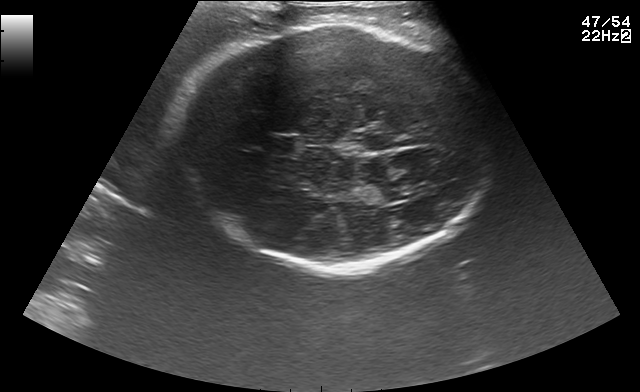
Fetal brain, trans-thalamic plane. Locate the cavum septum pellucidum.

CSP: [266,136,295,153]